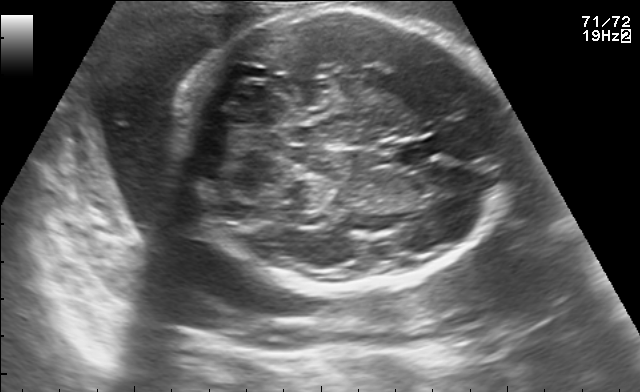
Fetal brain, trans-cerebellum plane. Give [x1,y1,x2,y2] bounding boxes for each visible structure among: fetal head, CSP, LV.

Head: [183,9,511,292]
CSP: [389,134,441,169]